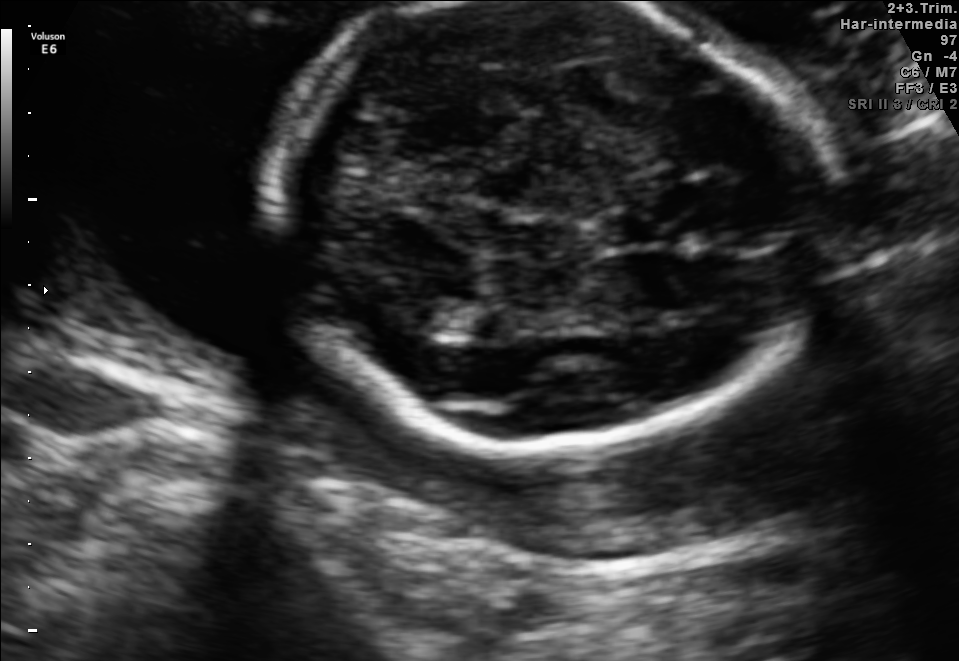
Fetal brain, trans-thalamic plane. Locate the fetal head.

Head: [263,2,828,447]